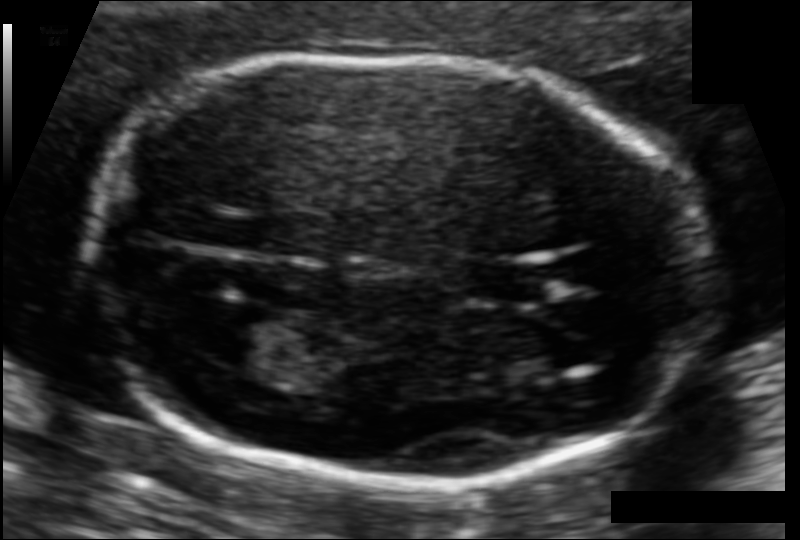
Fetal head ultrasound. Image width: 73.9 mm. Locate the fetal head.

Head: [84,56,704,489]